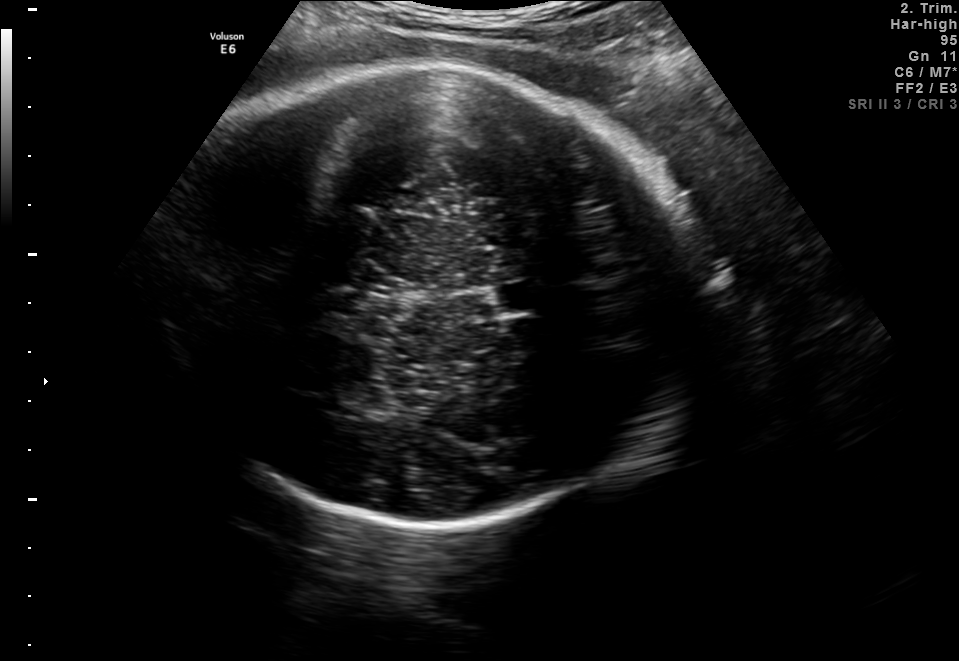
Fetal brain, trans-thalamic plane. Locate the fetal head and, if visible, the cavum septum pellucidum (CSP) and lateral ventricle (LV). Give bounding boxes as [x1,y1,x2,y2].

Head: [155,66,702,527]
CSP: [490,278,555,318]